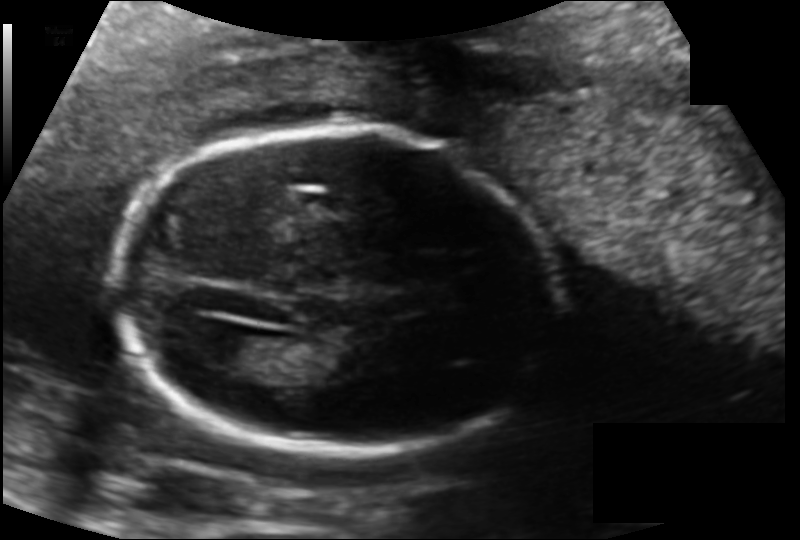
Fetal head ultrasound. Image width: 107.0 mm. Locate the lateral ventricle.

Lateral ventricle: [197,329,267,375]